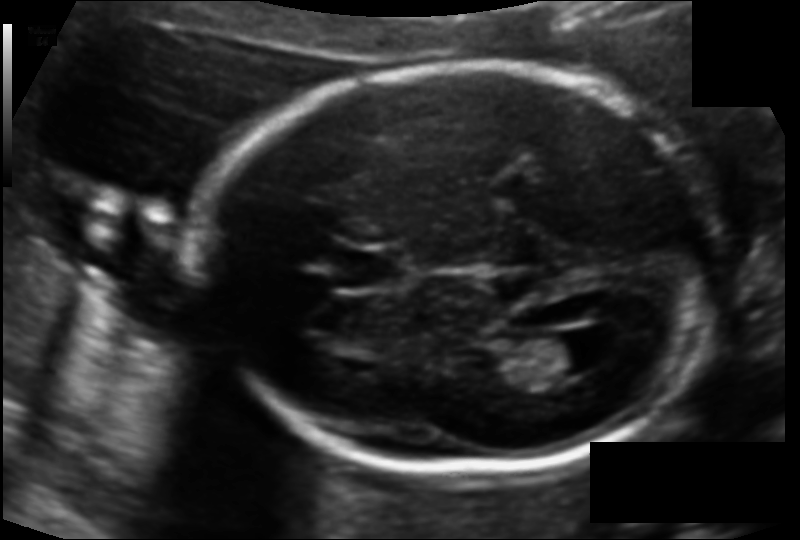
From this fetal ultrasound, estimate the head circumference (image width 94.2 mm).

Head circumference: 177.4 mm.